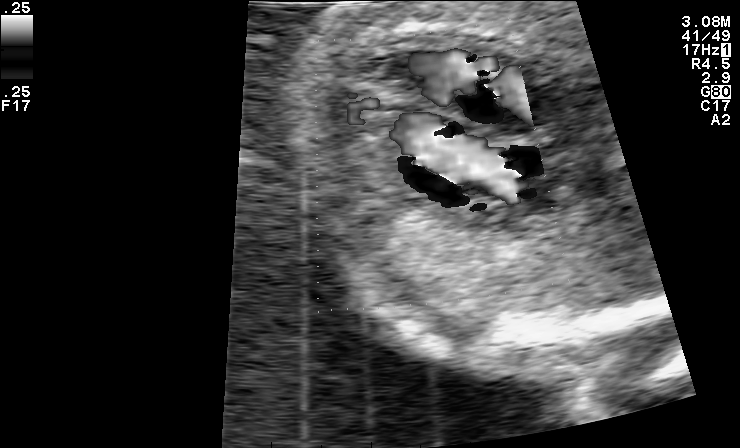
This is a 2D ultrasound frame. Does it show fetal abdomen, fetal brain, fetal femur, fetal thorax, maternal cervix, or other? If it's fetal brain and one of the three standard brain planes (trans-thalamic, trans-cerebellum, trans-ventricular), name which.

Other